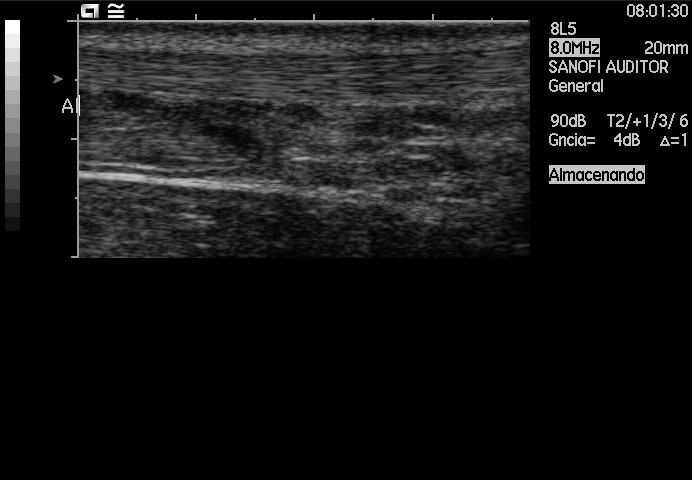
Identify the standard plane in this ultrasound image: fetal abdomen, fetal brain, fetal femur, fetal thorax, maternal cervix, or other. If it's fetal brain and one of the three standard brain planes (trans-thalamic, trans-cerebellum, trans-ventricular), name which.

Other